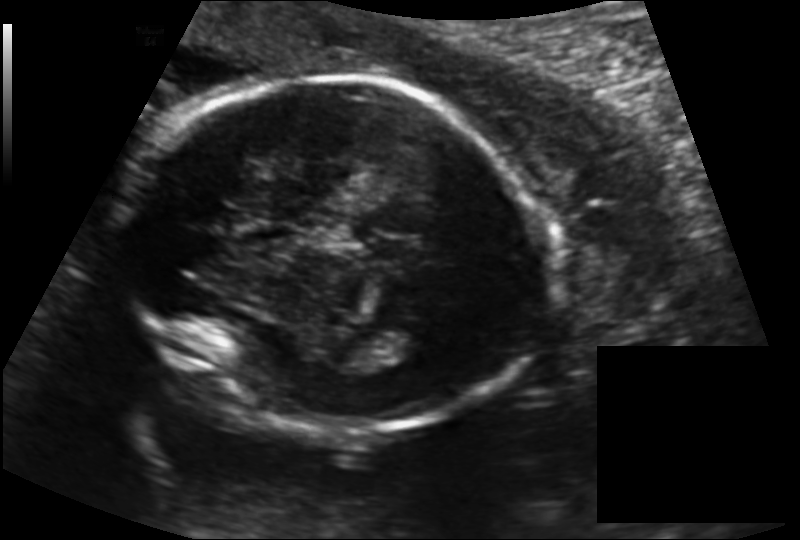
In this fetal head ultrasound, give bounding boxes for the head outline, cavum septum pellucidum (CSP), and lateral ventricle (LV), where visible. Image width: 116.1 mm.

Head: [123,78,550,433]